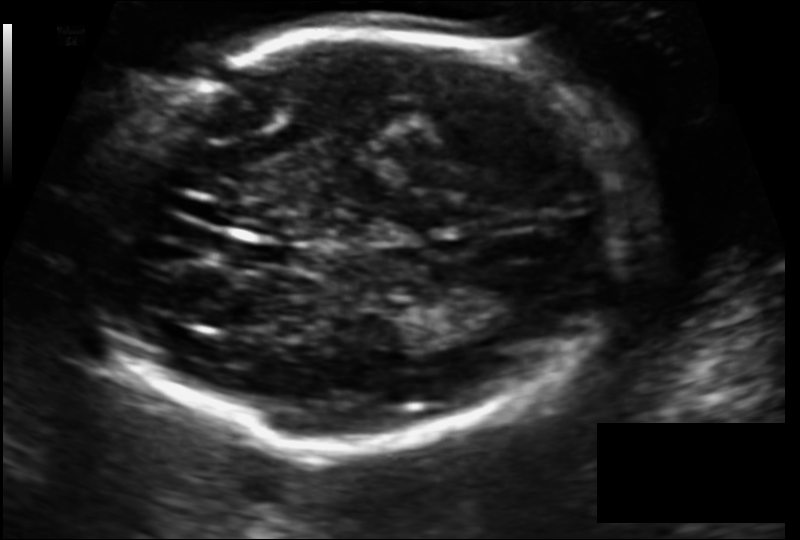
Estimate the fetal head circumference from this 2D ultrasound.

Head circumference: 191.9 mm (image width 98.9 mm).